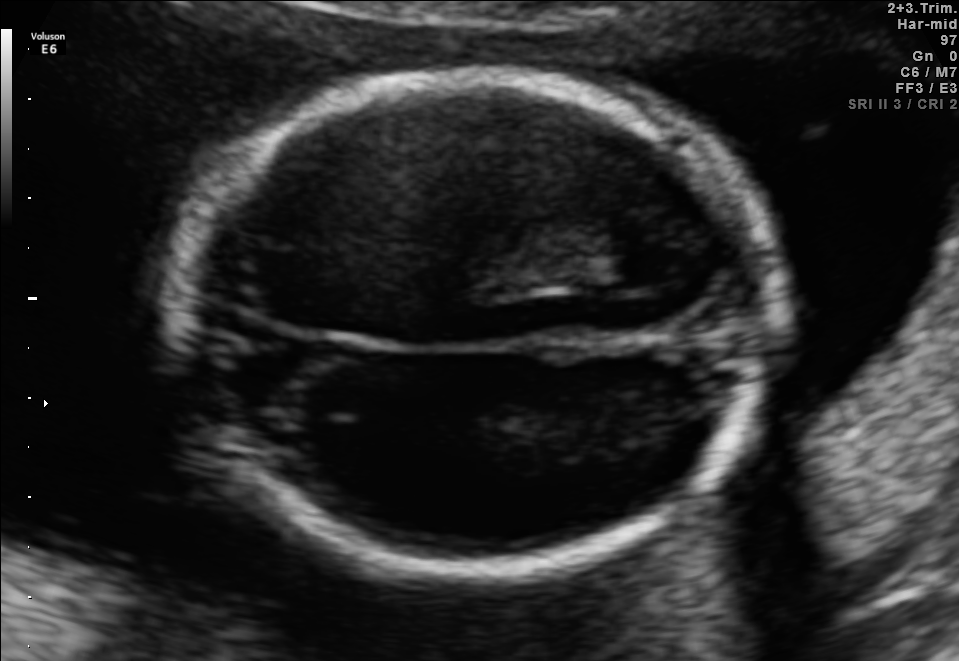
In this fetal brain, trans-thalamic plane, give bounding boxes for the head outline, cavum septum pellucidum (CSP), and lateral ventricle (LV), where visible.

Head: [172,76,777,569]